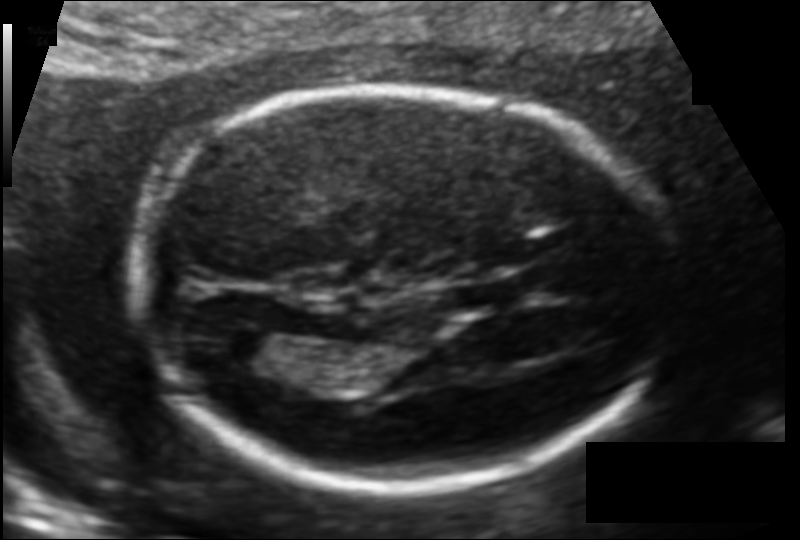
Estimate the fetal head circumference from this 2D ultrasound.

Head circumference: 166.4 mm (image width 87.0 mm).